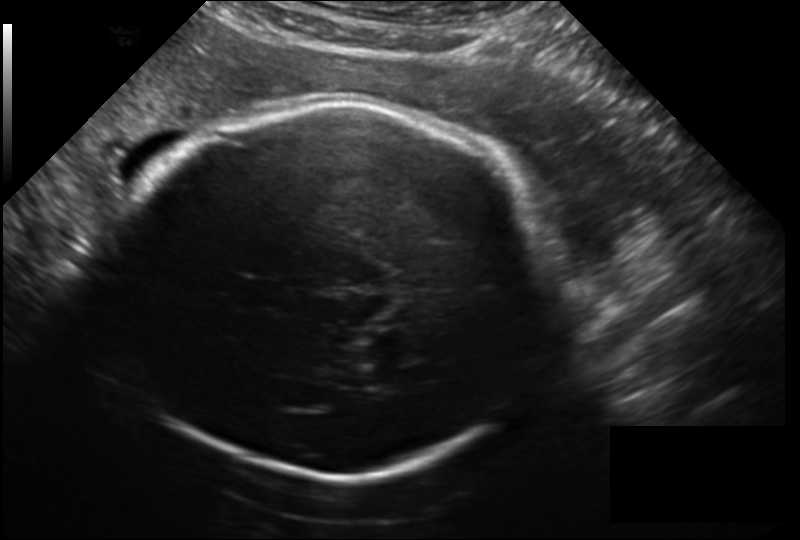
What is the fetal head circumference? Image width is 167.3 mm.

279.2 mm